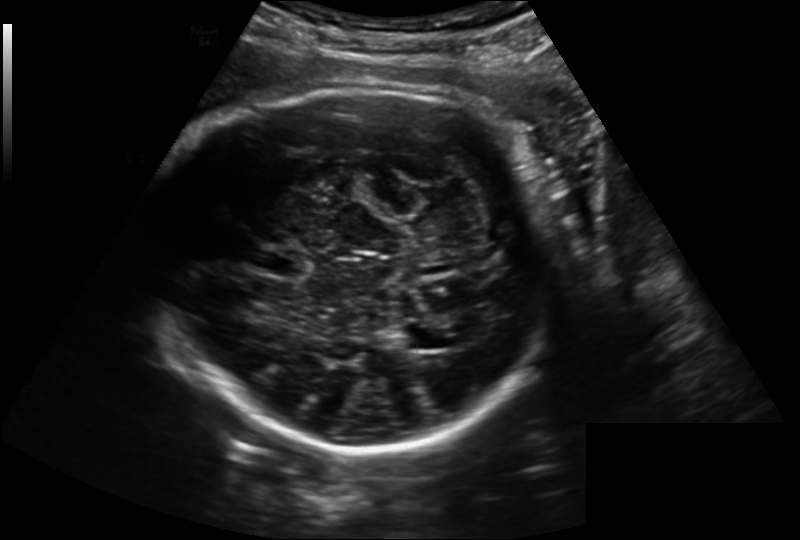
Fetal head ultrasound. Image width: 177.2 mm. Where is the cavum septum pellucidum?

CSP bounding box: [251,245,312,284]